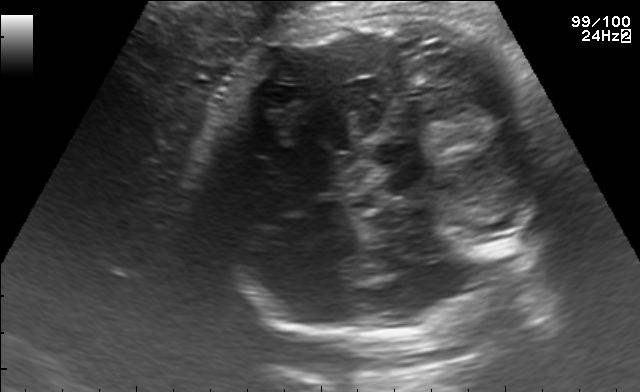
Fetal brain, trans-cerebellum plane. Locate the fetal head.

Head: [202,3,559,340]